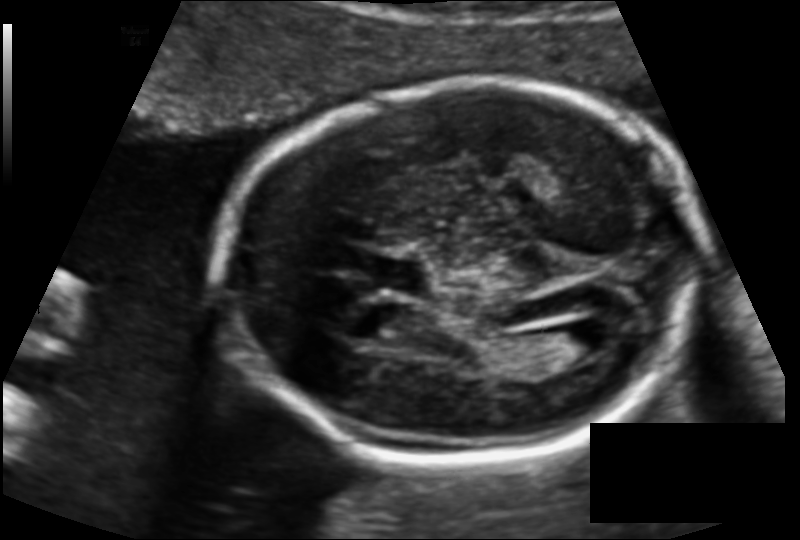
In this fetal head ultrasound, give the bounding box of the lateral ventricle. Image width: 99.5 mm.

[542,320,618,371]